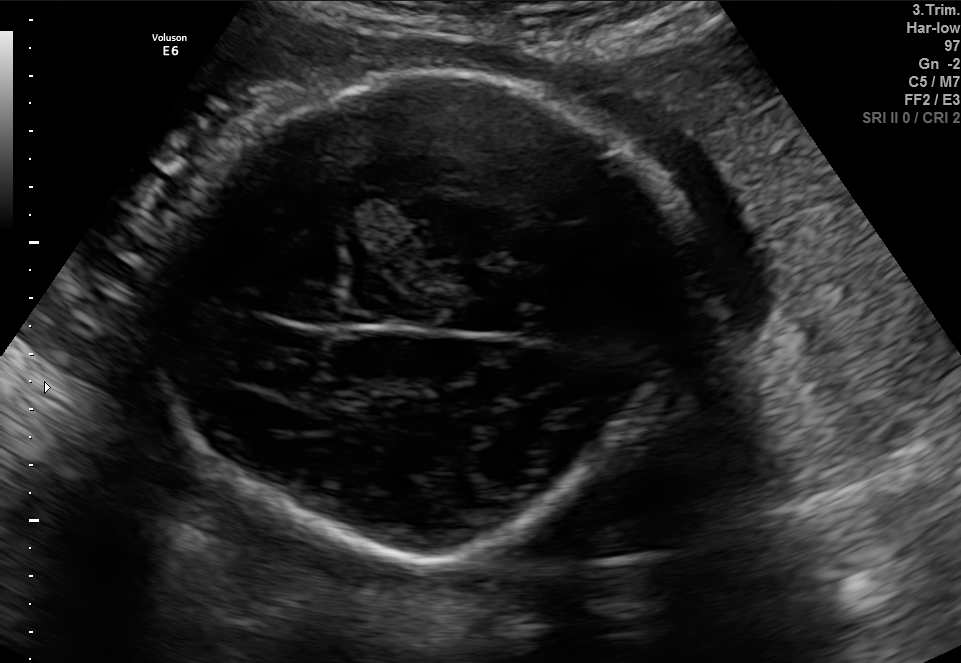
In this fetal brain, trans-thalamic plane, give bounding boxes for the head outline, cavum septum pellucidum (CSP), and lateral ventricle (LV), where visible.

Head: [172,58,674,561]